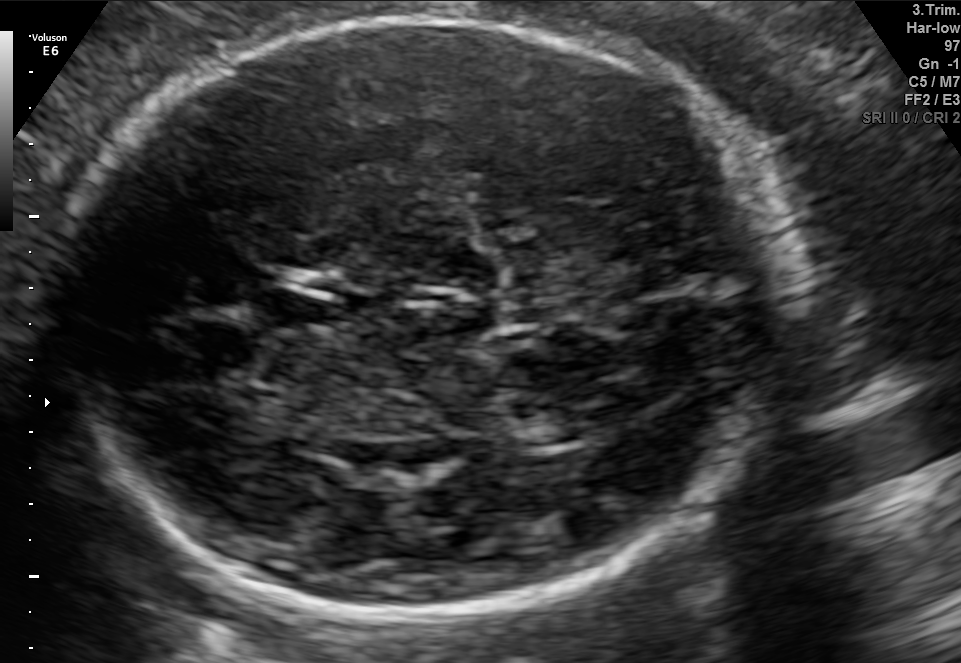
Fetal brain, trans-thalamic plane. Locate the fetal head.

Head: [43,11,798,620]